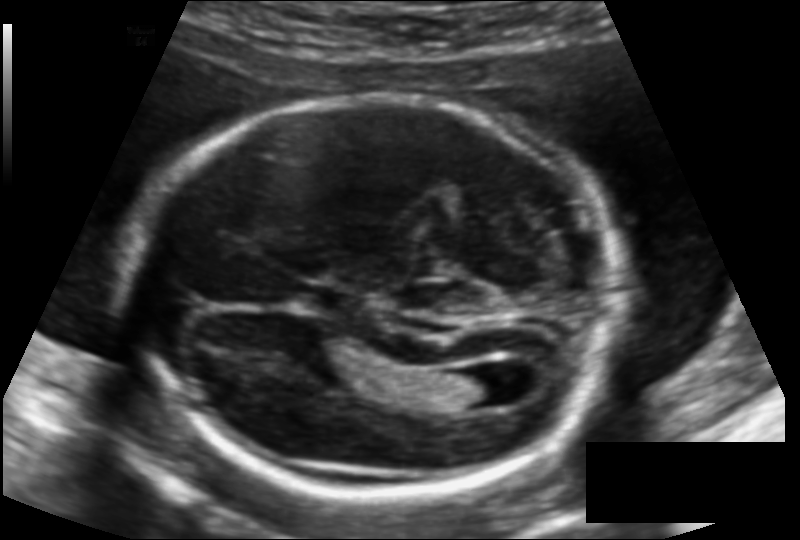
Fetal head ultrasound. Image width: 99.7 mm. Locate the cavum septum pellucidum.

CSP: [299,281,359,320]